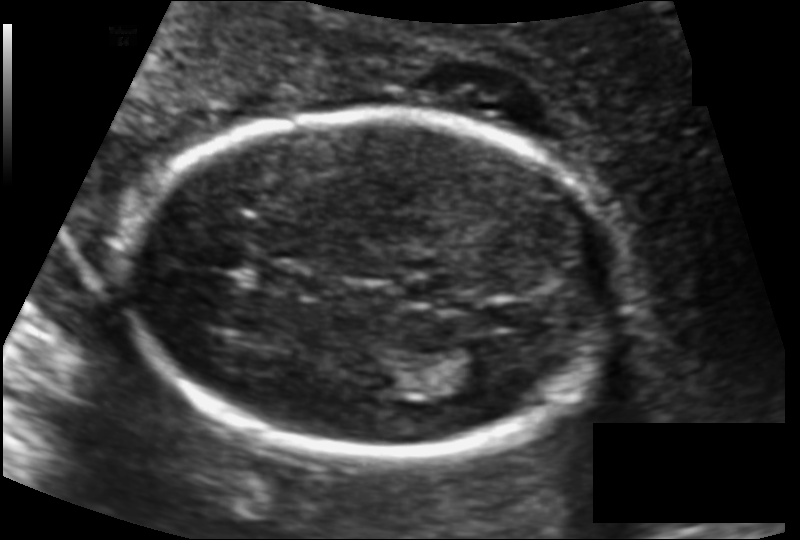
Estimate the fetal head circumference from this 2D ultrasound.

Head circumference: 160.6 mm (image width 93.7 mm).